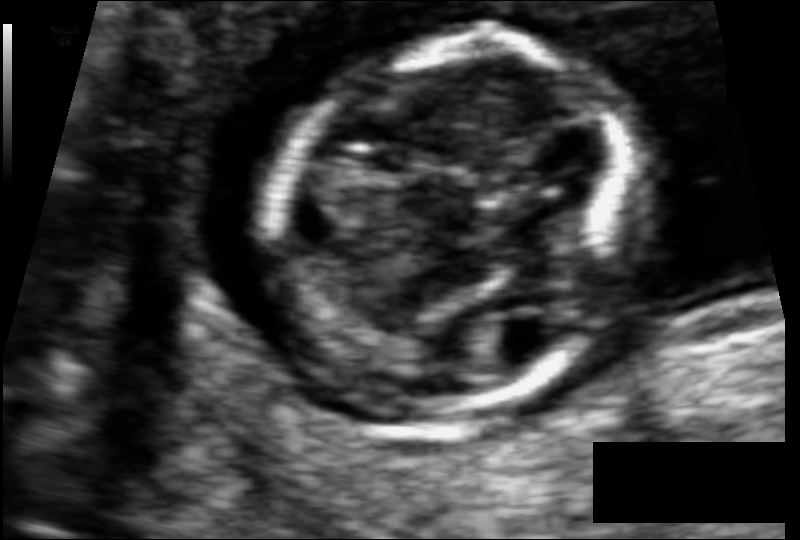
Estimate the fetal head circumference from this 2D ultrasound. Image width: 49.9 mm.

Head circumference: 76.2 mm.